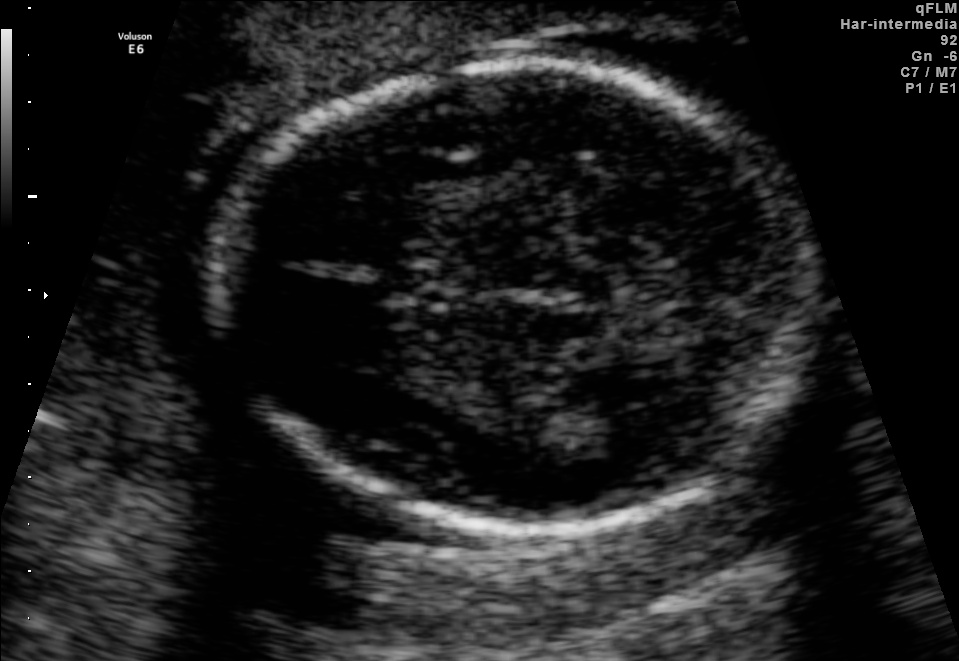
Fetal brain, trans-thalamic plane. Locate the fetal head.

Head: [219,62,816,525]